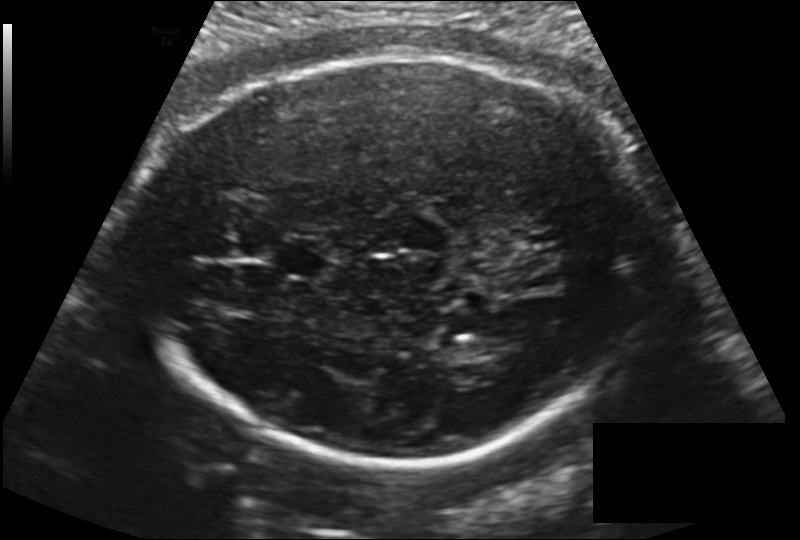
What is the fetal head circumference? Image width is 144.8 mm.

267.7 mm